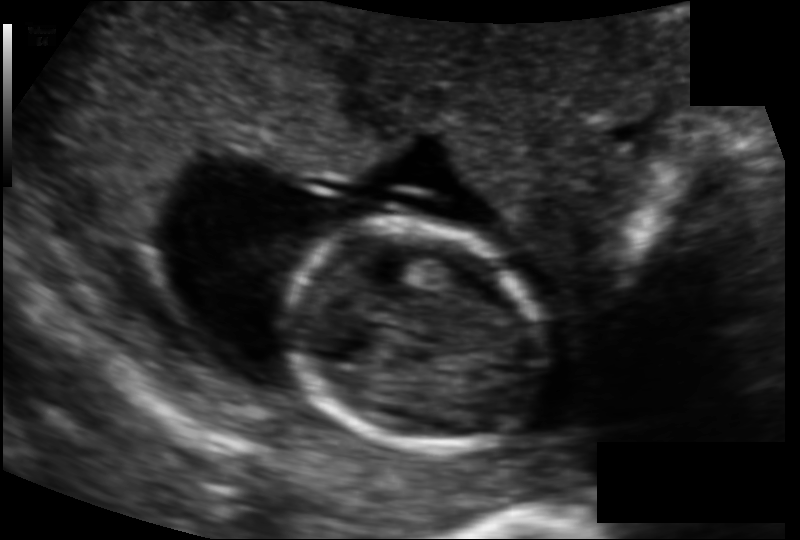
Estimate the fetal head circumference from this 2D ultrasound.

Head circumference: 90.8 mm (image width 91.0 mm).